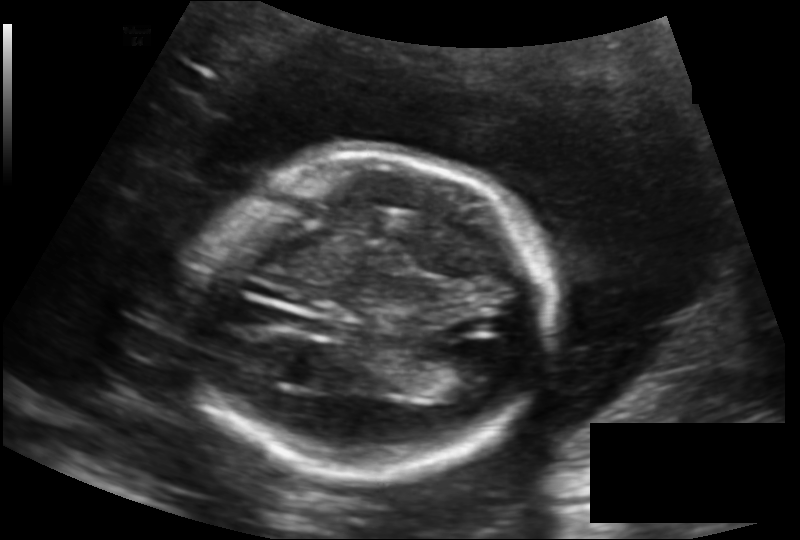
What is the fetal head circumference? Image width is 122.9 mm.

172.1 mm